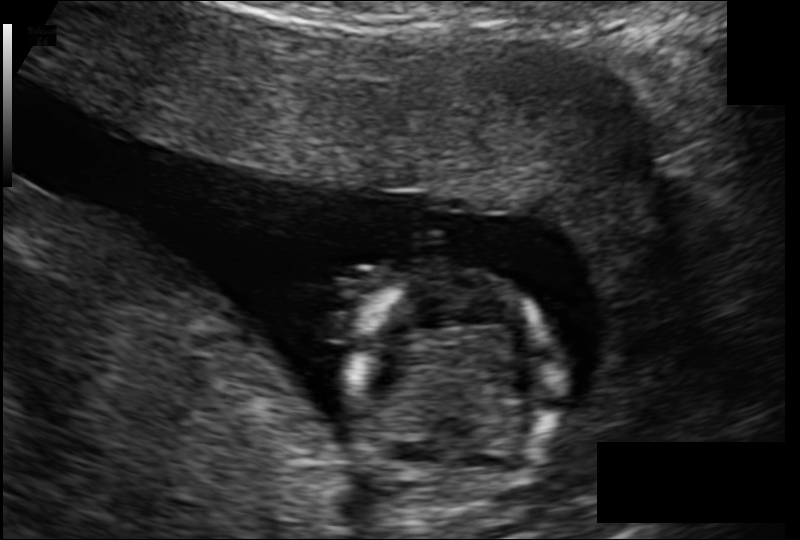
From this fetal ultrasound, estimate the head circumference (image width 98.6 mm).

Head circumference: 93.3 mm.